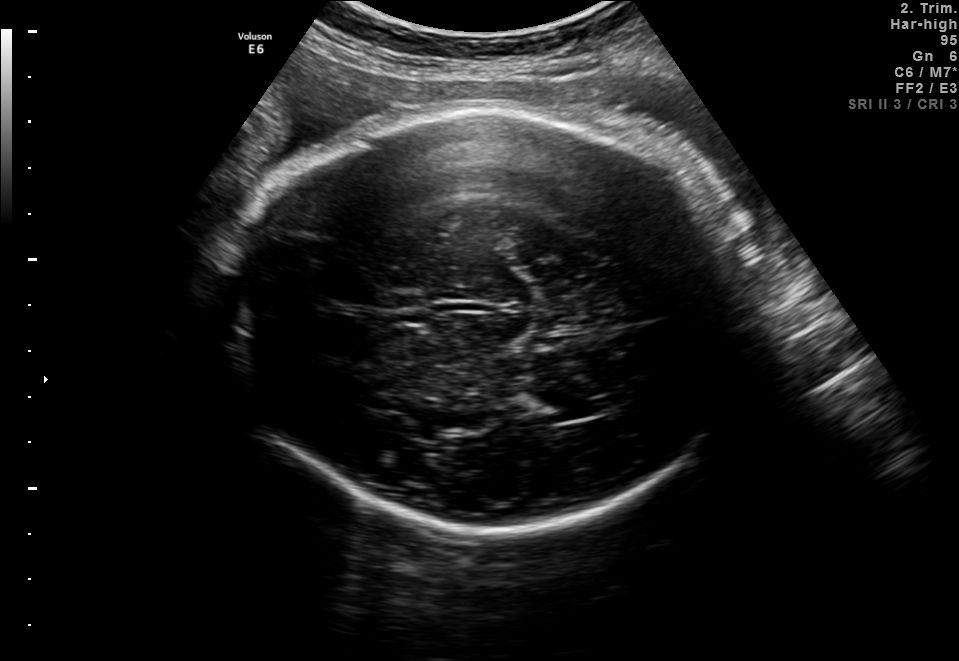
In this fetal brain, trans-thalamic plane, give bounding boxes for the head outline, cavum septum pellucidum (CSP), and lateral ventricle (LV), where visible.

Head: [232,106,751,527]
Lateral ventricle: [513,380,609,429]